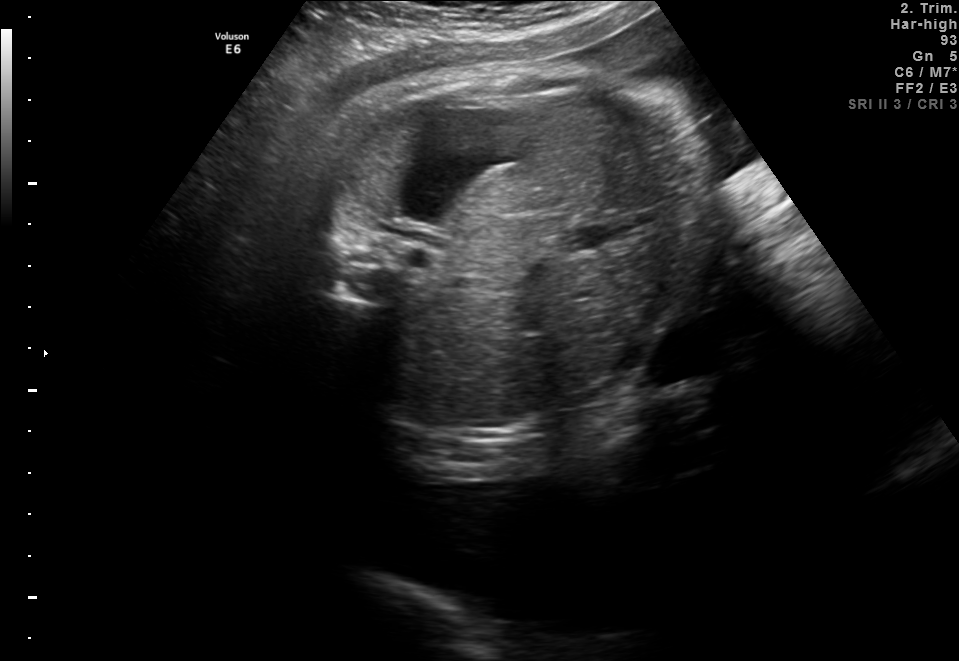
This is a 2D ultrasound frame. Does it show fetal abdomen, fetal brain, fetal femur, fetal thorax, maternal cervix, or other? If it's fetal brain and one of the three standard brain planes (trans-thalamic, trans-cerebellum, trans-ventricular), name which.

Fetal abdomen